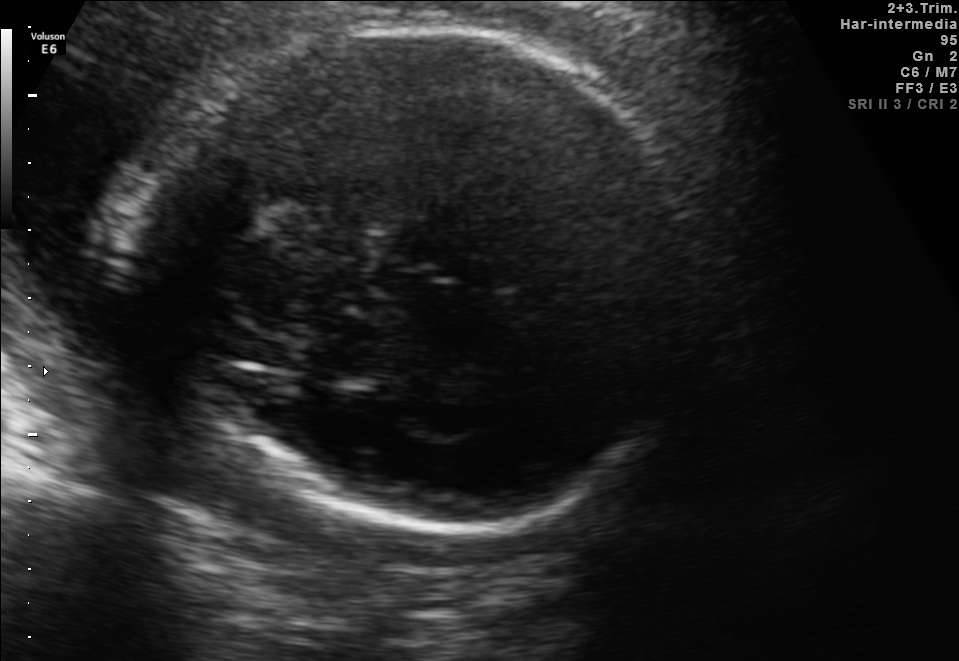
Fetal brain, trans-thalamic plane. Locate the fetal head.

Head: [135,22,698,531]